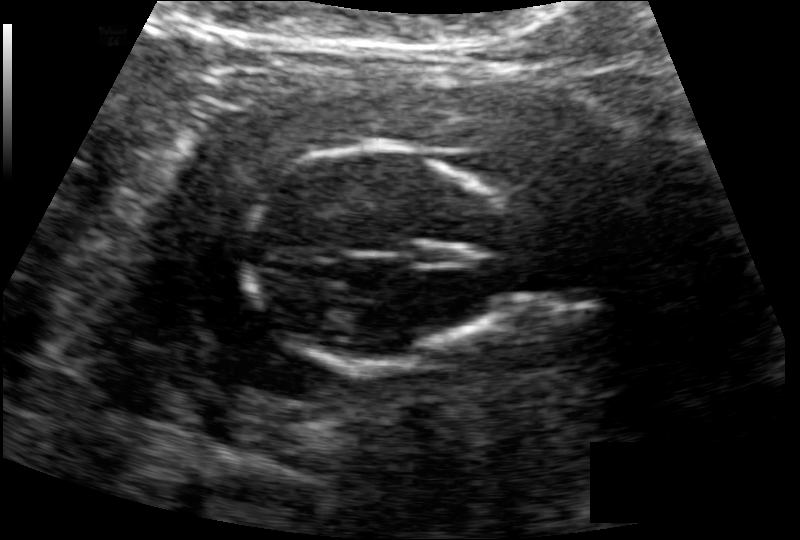
In this fetal head ultrasound, give bounding boxes for the head outline, cavum septum pellucidum (CSP), and lateral ventricle (LV), where visible. Image width: 100.6 mm.

Head: [246,145,507,365]